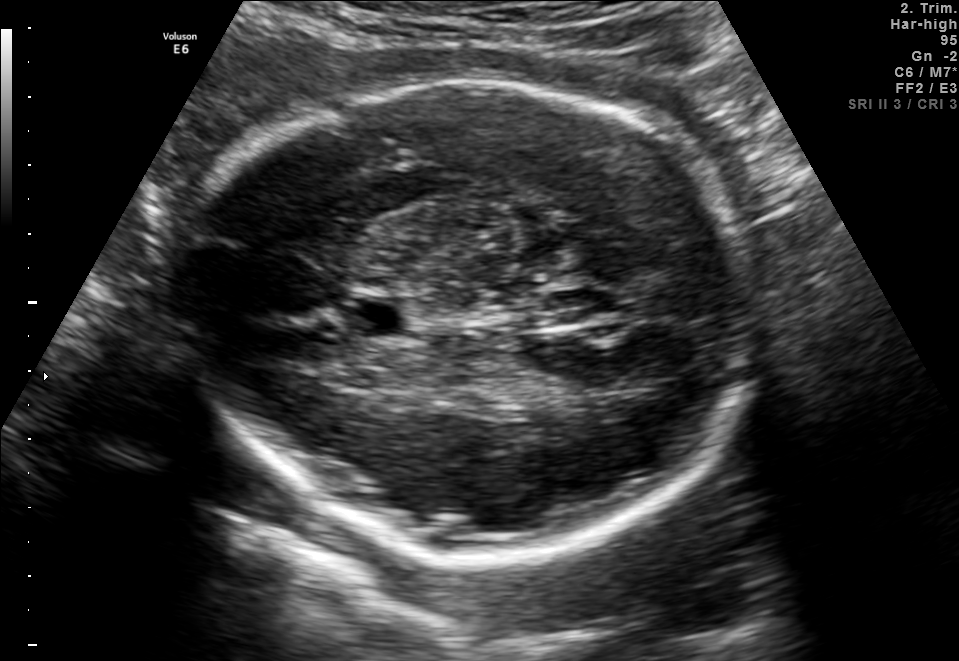
Fetal brain, trans-thalamic plane. Where is the cavum septum pellucidum?

CSP bounding box: [351,297,407,338]